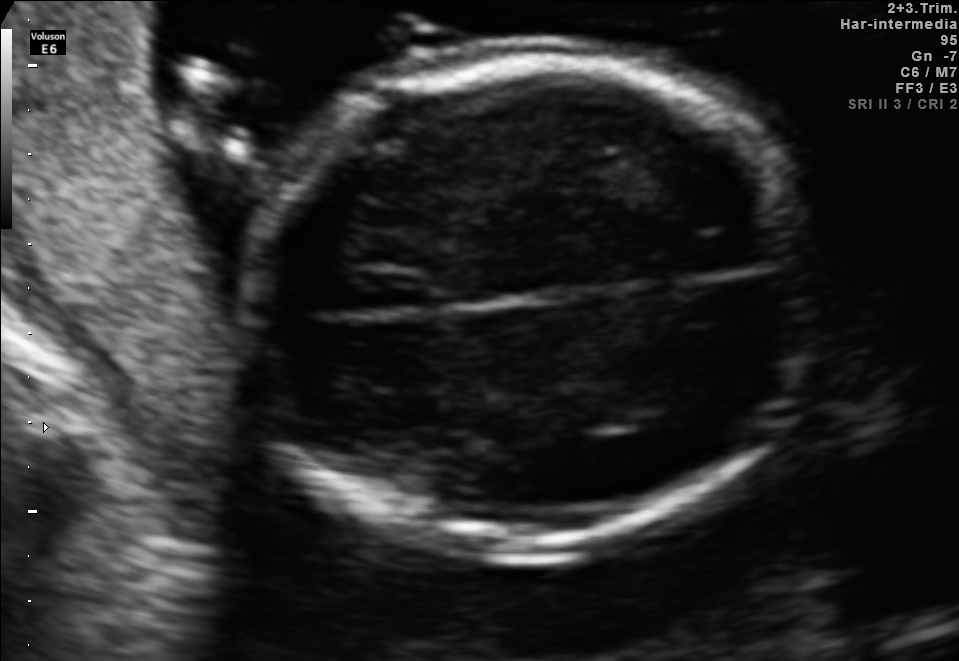
Fetal brain, trans-thalamic plane. Give [x1,y1,x2,y2] bounding boxes for each visible structure among: fetal head, CSP, LV.

Head: [260,54,813,545]